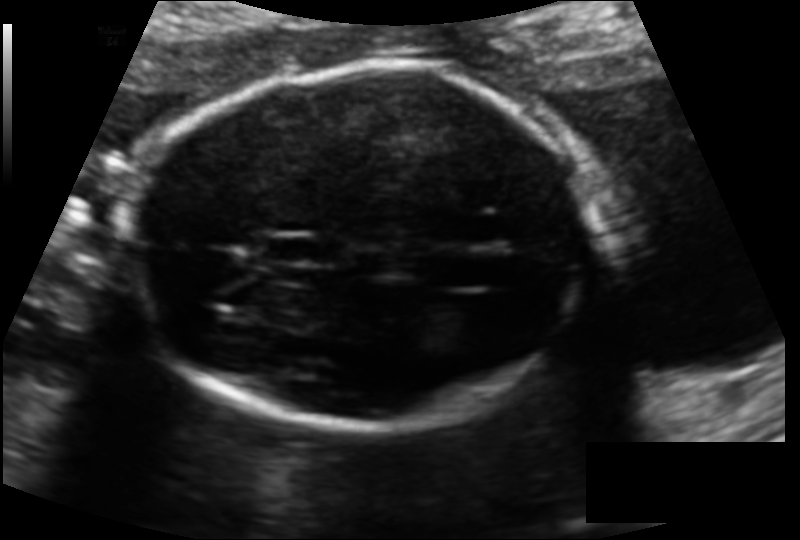
Estimate the fetal head circumference from this 2D ultrasound. Image width: 101.0 mm.

Head circumference: 168.3 mm.